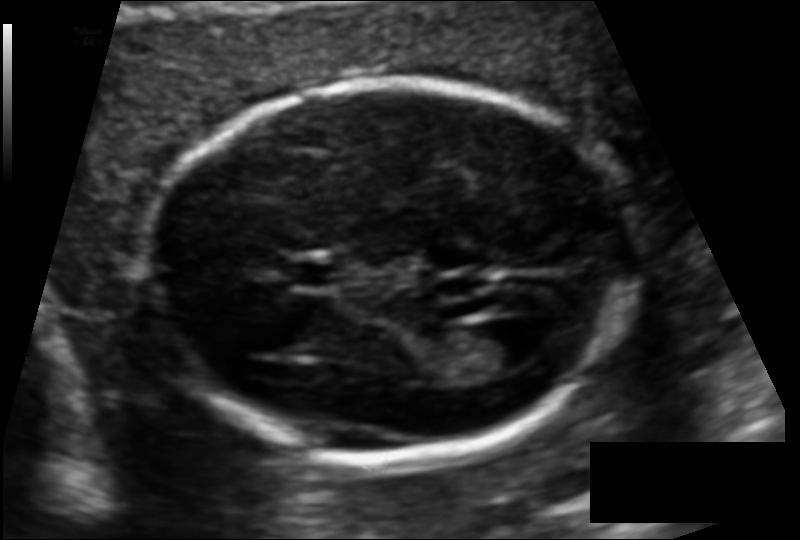
Estimate the fetal head circumference from this 2D ultrasound. Image width: 88.0 mm.

Head circumference: 155.3 mm.